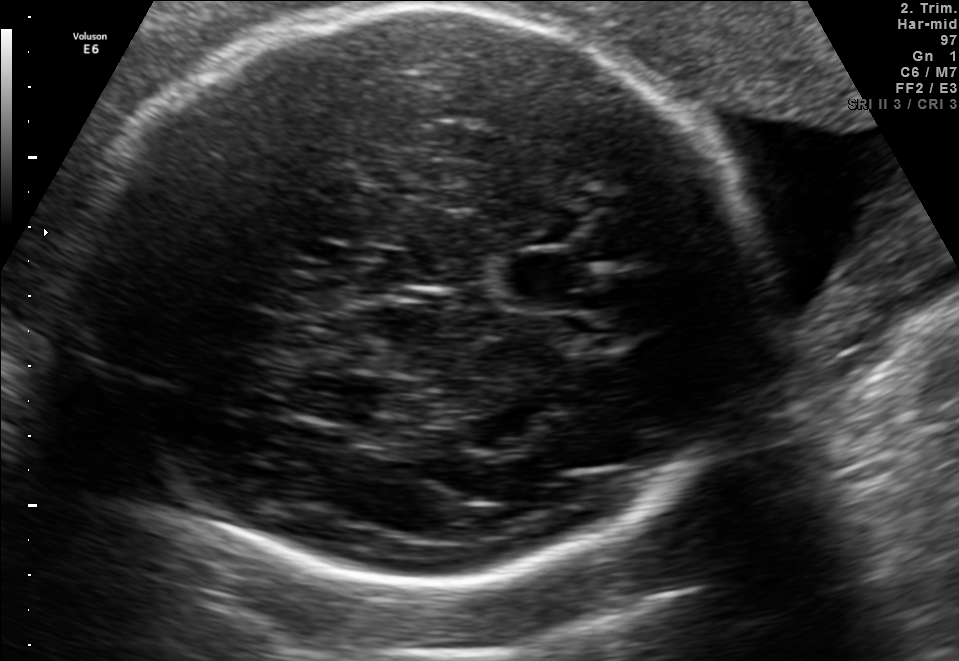
In this fetal brain, trans-thalamic plane, give the bounding box of the fetal head.

[63,9,752,588]